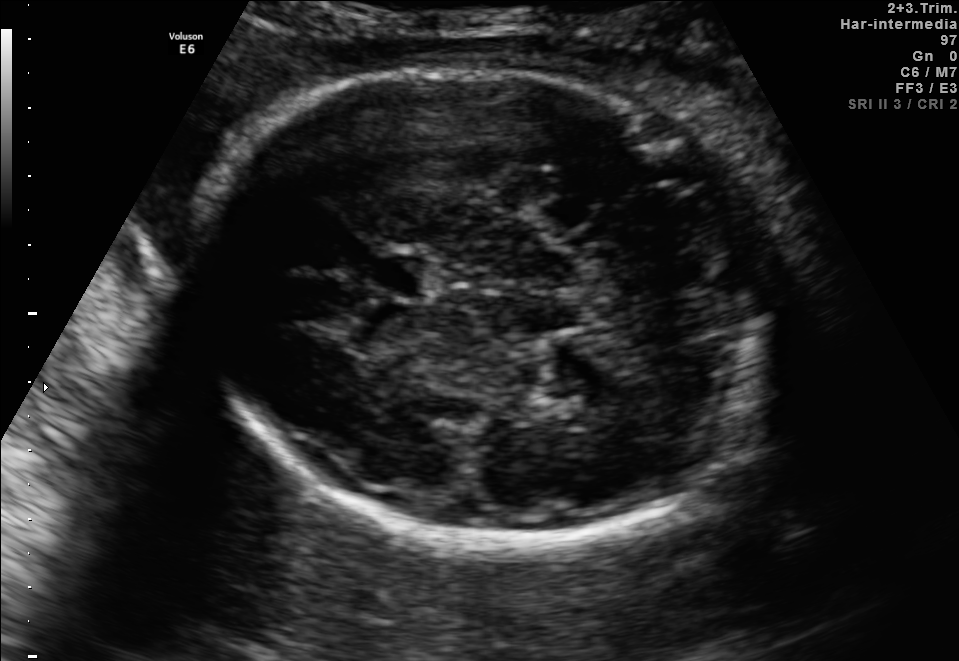
Identify the standard plane in this ultrasound image: fetal abdomen, fetal brain, fetal femur, fetal thorax, maternal cervix, or other. If it's fetal brain and one of the three standard brain planes (trans-thalamic, trans-cerebellum, trans-ventricular), name which.

Fetal brain (trans-thalamic plane)